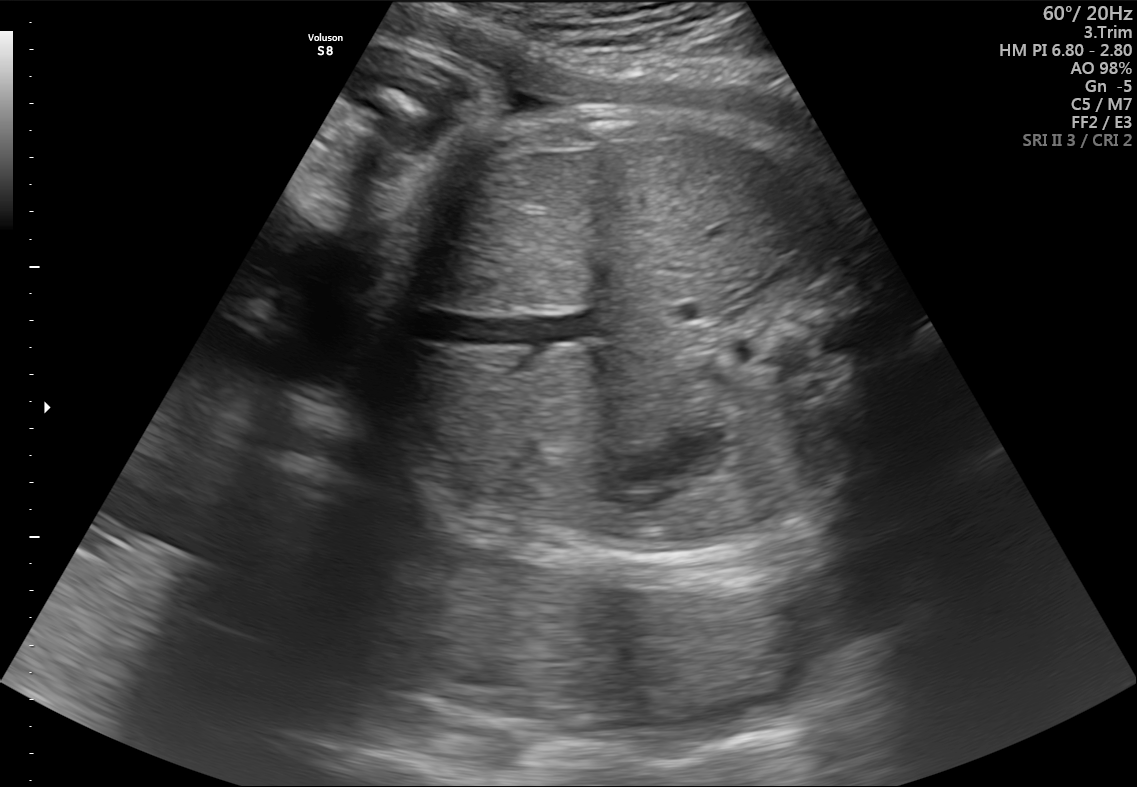
Which standard ultrasound plane is shown: fetal abdomen, fetal brain, fetal femur, fetal thorax, maternal cervix, or other? If it's fetal brain and one of the three standard brain planes (trans-thalamic, trans-cerebellum, trans-ventricular), name which.

Other